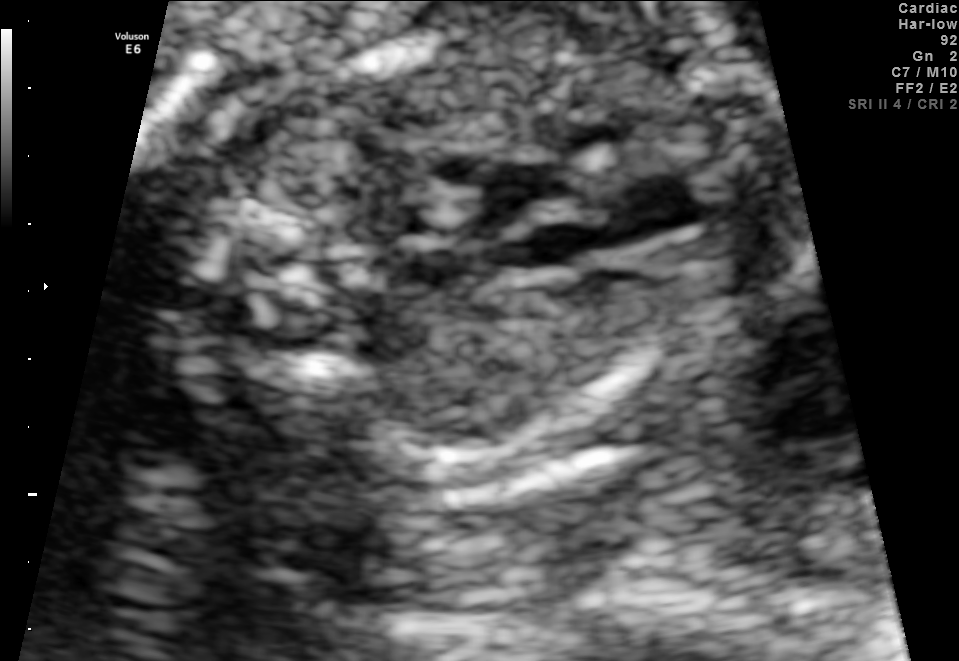
Identify the standard plane in this ultrasound image: fetal abdomen, fetal brain, fetal femur, fetal thorax, maternal cervix, or other. If it's fetal brain and one of the three standard brain planes (trans-thalamic, trans-cerebellum, trans-ventricular), name which.

Fetal thorax